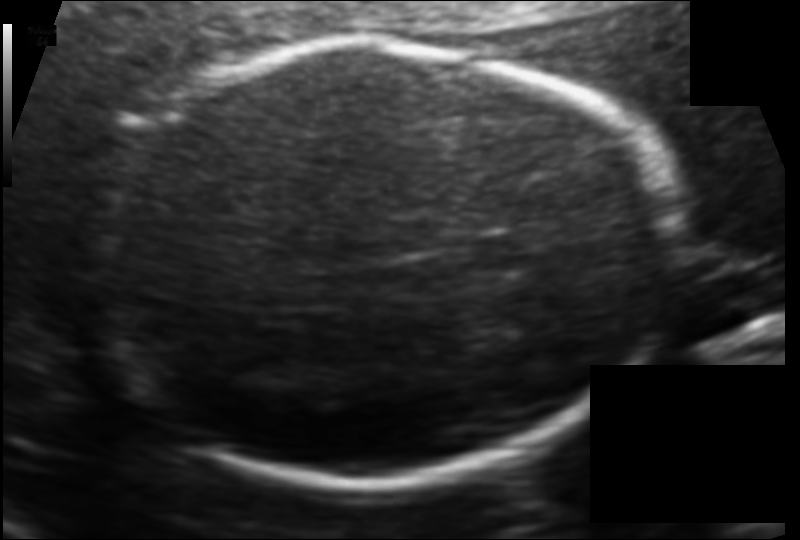
In this fetal head ultrasound, give the bounding box of the fetal head. Image width: 91.1 mm.

[86,42,677,480]